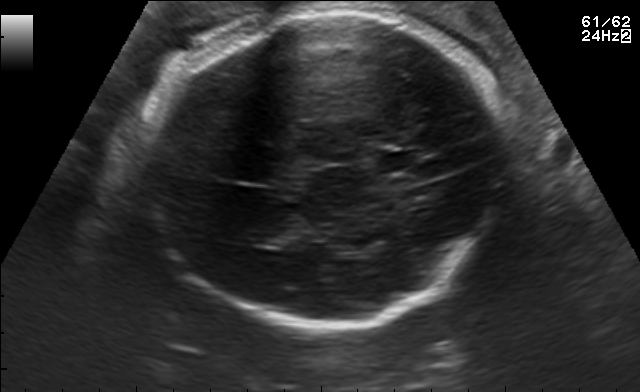
Fetal brain, trans-thalamic plane. Where is the cavum septum pellucidum?

CSP bounding box: [375,149,417,174]